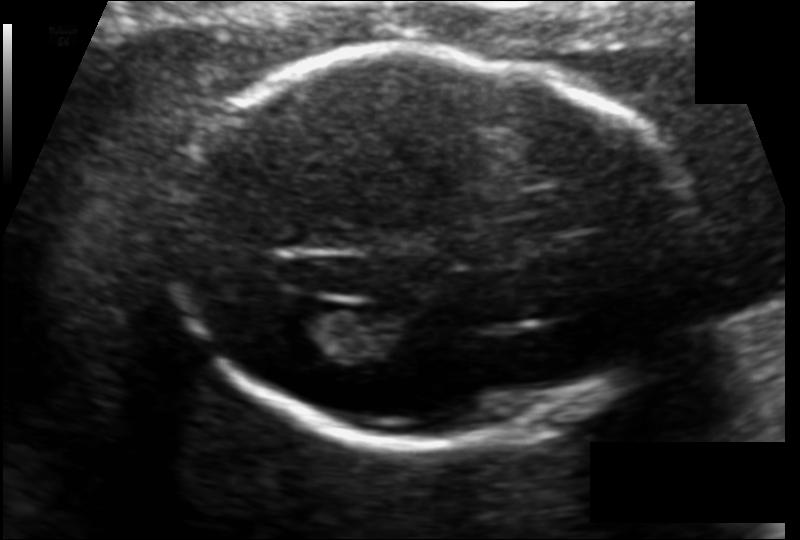
In this fetal head ultrasound, give the bounding box of the lateral ventricle. Image width: 96.2 mm.

[267,309,350,366]